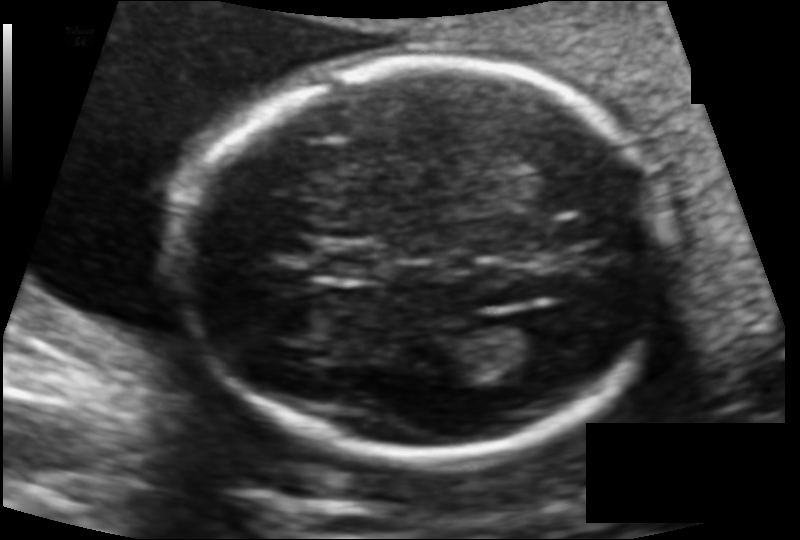
Fetal head ultrasound. Image width: 91.4 mm. Locate the fetal head.

Head: [184,60,671,461]